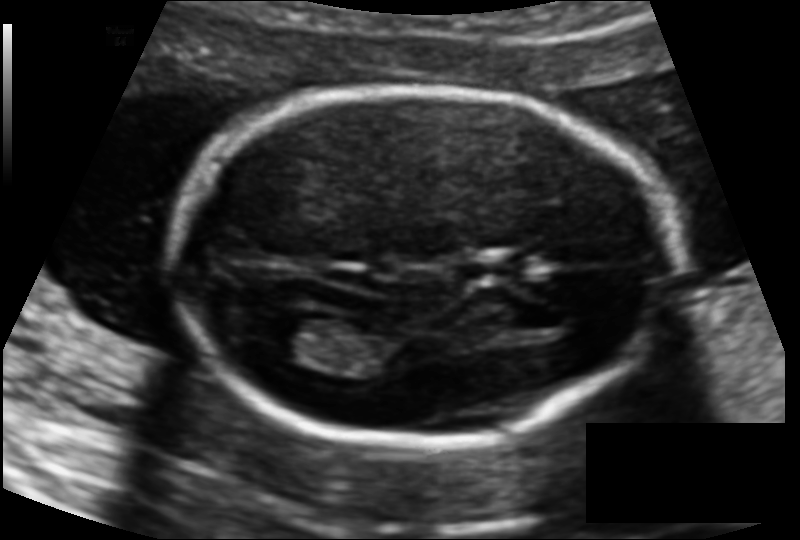
In this fetal head ultrasound, give the bounding box of the fetal head. Image width: 91.5 mm.

[173,86,677,444]